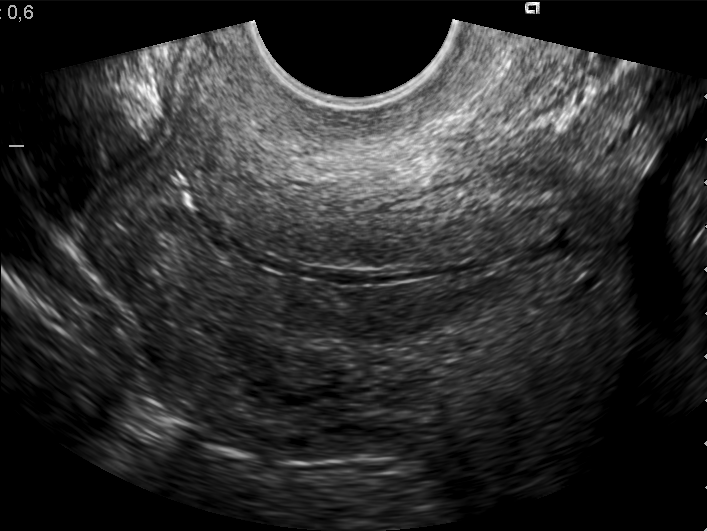
Classify this ultrasound image as one of these — fetal abdomen, fetal brain, fetal femur, fetal thorax, maternal cervix, or other. If it's fetal brain and one of the three standard brain planes (trans-thalamic, trans-cerebellum, trans-ventricular), name which.

Maternal cervix